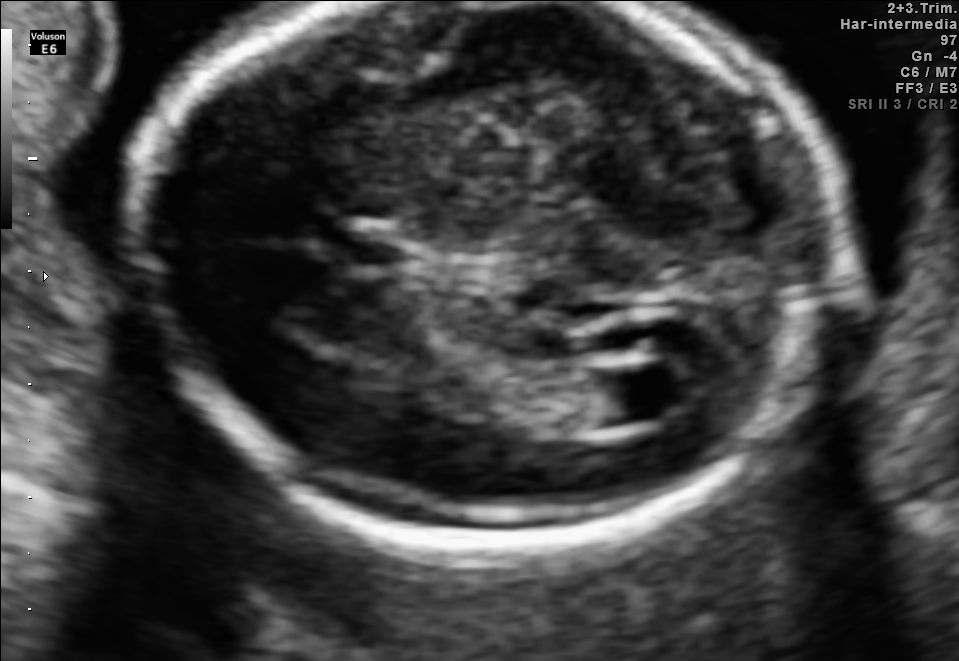
Fetal brain, trans-ventricular plane. Where is the lateral ventricle?

Lateral ventricle bounding box: [582,357,689,429]